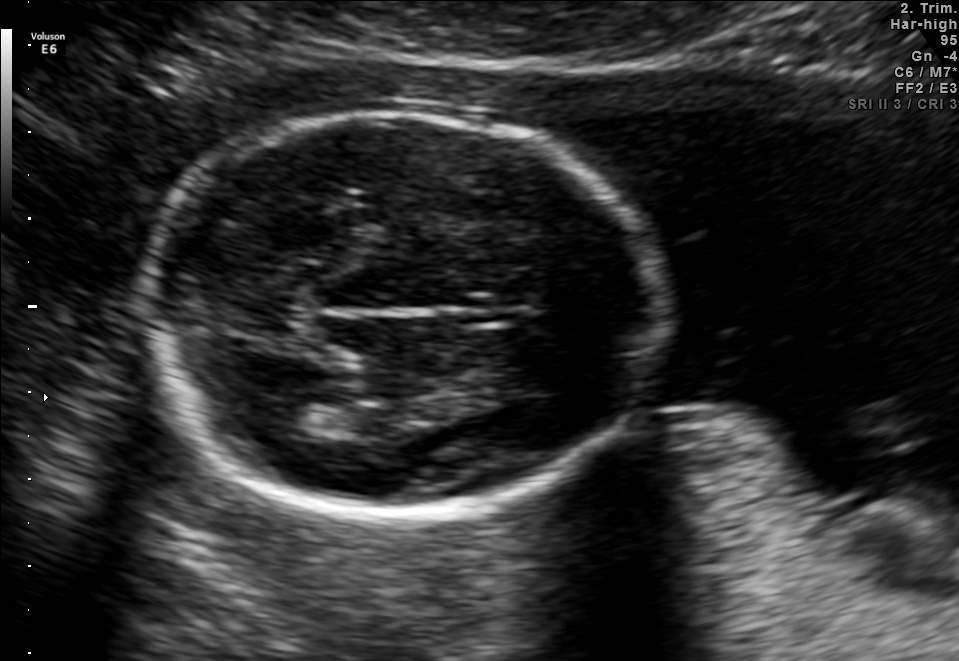
In this fetal brain, trans-thalamic plane, give the bounding box of the fetal head.

[133,110,662,517]